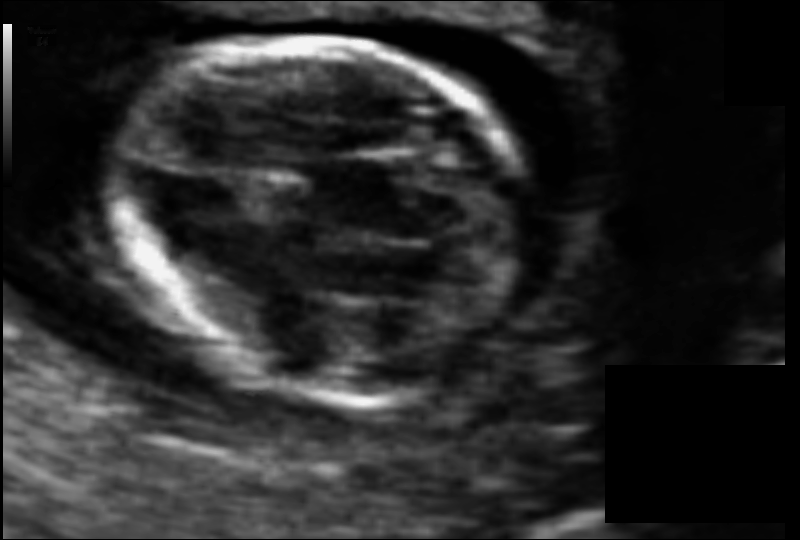
What is the fetal head circumference? Image width is 51.5 mm.

77.7 mm